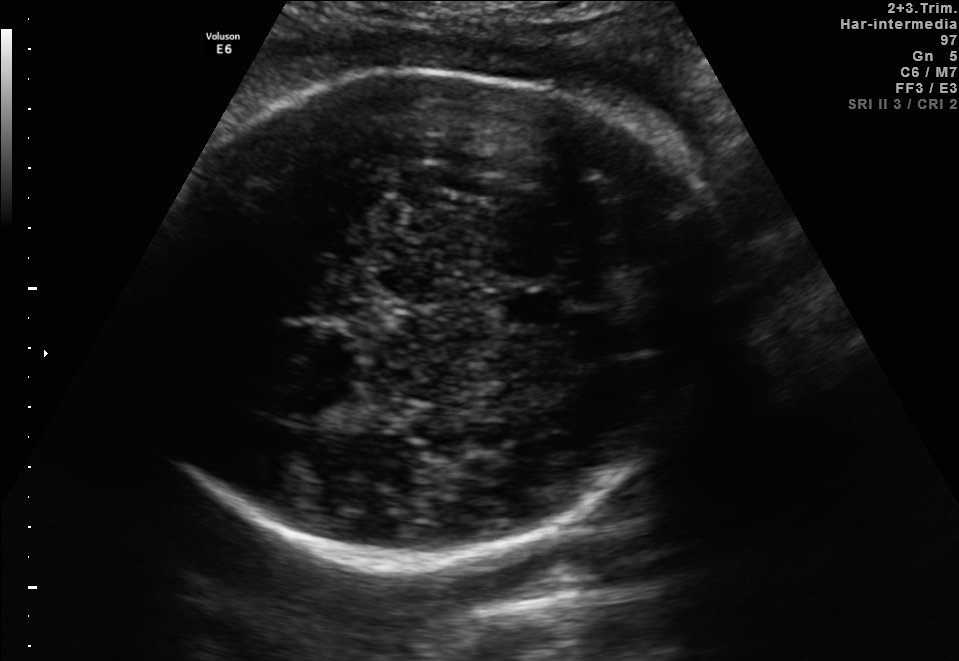
Fetal brain, trans-thalamic plane. Where is the lateral ventricle?

Lateral ventricle bounding box: [257,364,352,434]